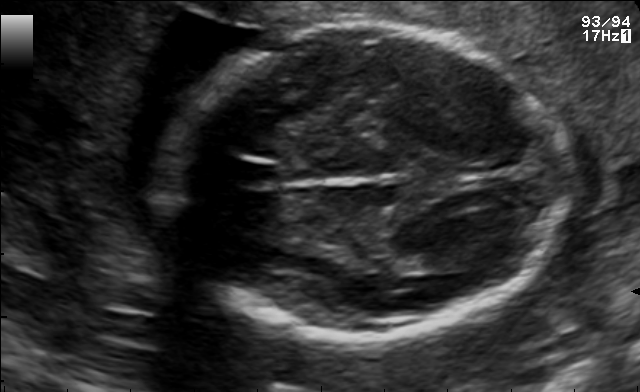
Fetal brain, trans-thalamic plane. Locate the lateral ventricle.

Lateral ventricle: [419,248,475,274]